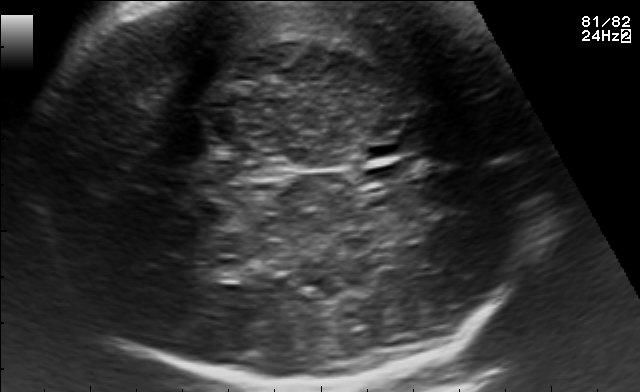
Fetal brain, trans-thalamic plane. Where is the fetal head?

Head bounding box: [26,3,546,388]